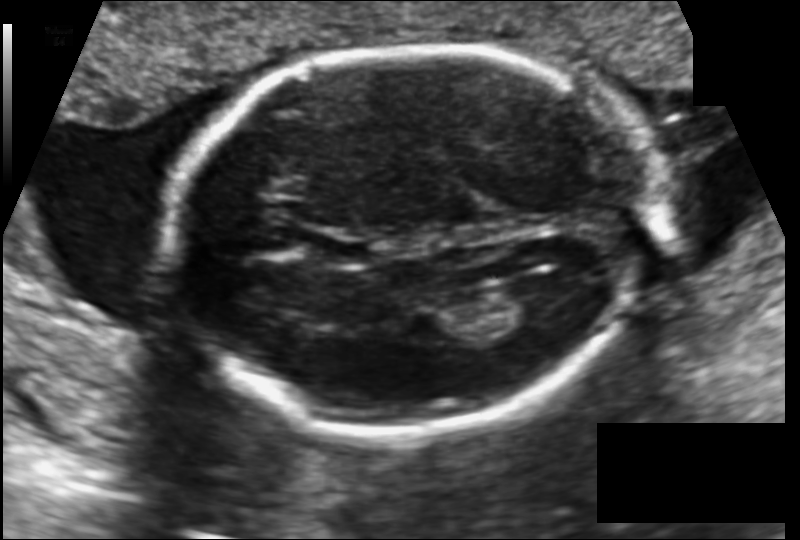
In this fetal head ultrasound, give the bounding box of the cavum septum pellucidum. Image width: 106.0 mm.

[311,231,374,269]